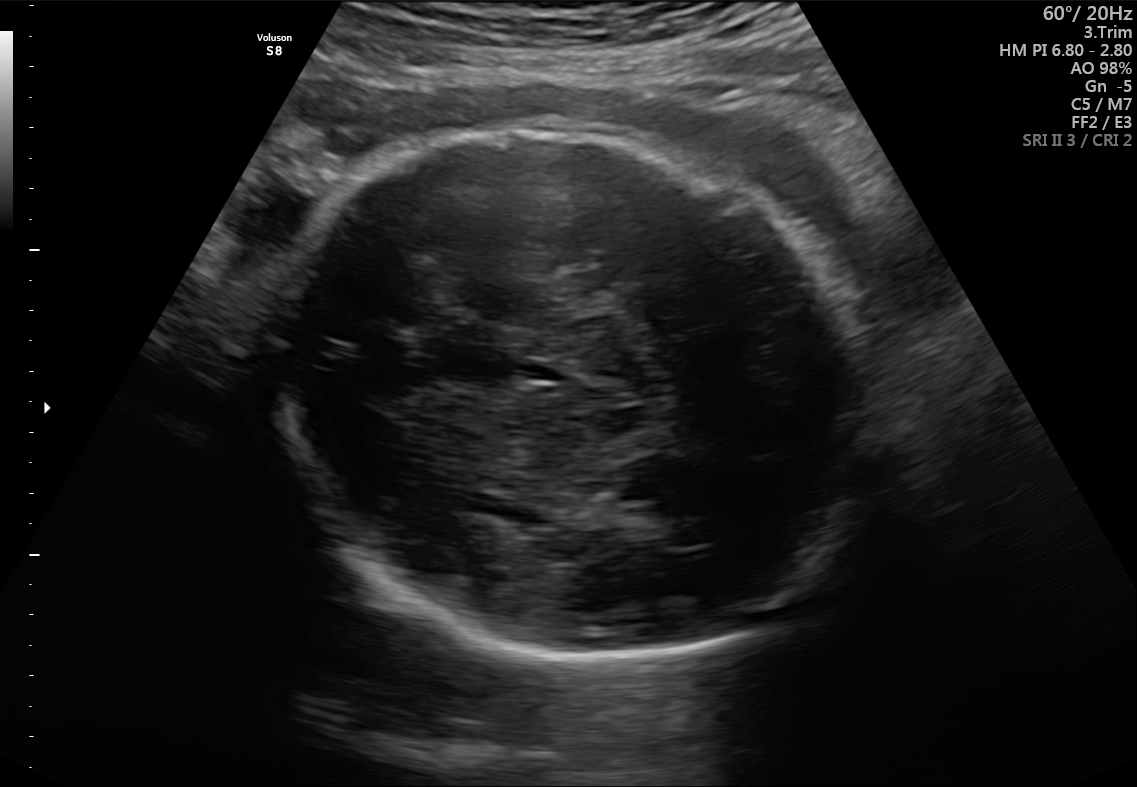
Fetal brain, trans-thalamic plane. Where is the fetal head?

Head bounding box: [262,132,880,667]